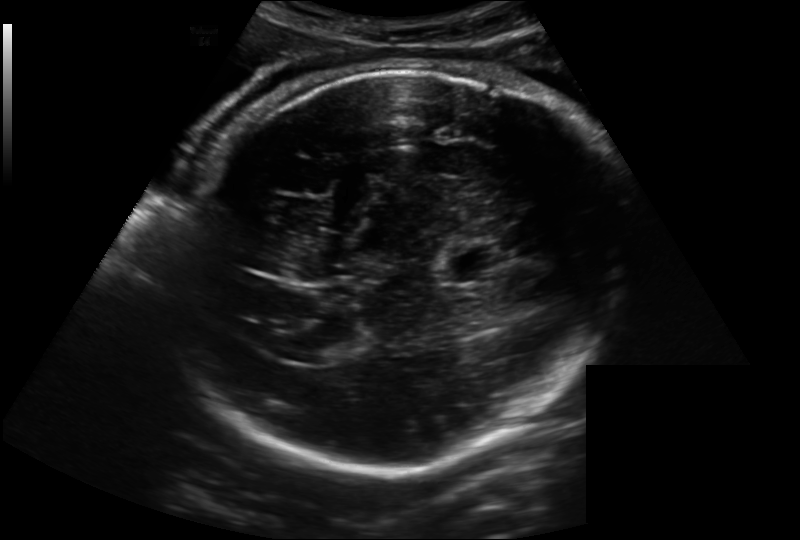
Fetal head ultrasound. Image width: 177.2 mm. Give [x1,y1,x2,y2] bounding boxes for each visible structure among: fetal head, CSP, LV.

Head: [165,69,626,467]
CSP: [441,240,506,288]
Lateral ventricle: [293,339,336,365]